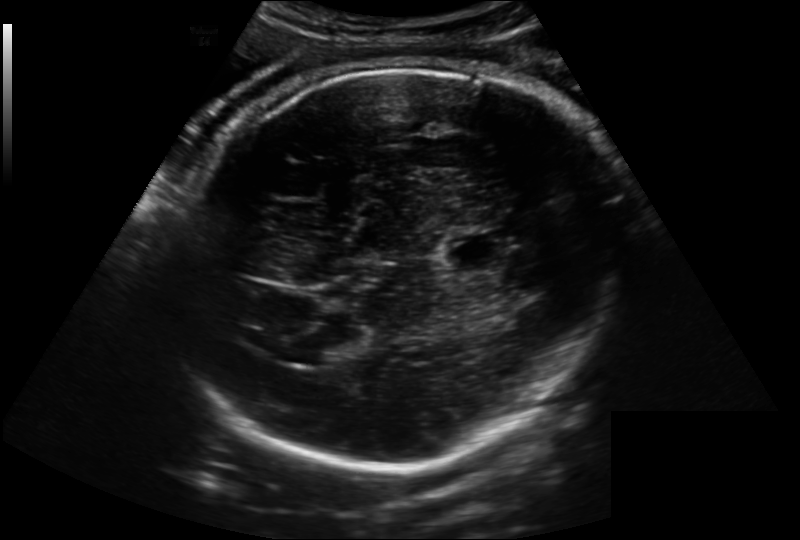
Estimate the fetal head circumference from this 2D ultrasound. Image width: 177.3 mm.

Head circumference: 306.9 mm.